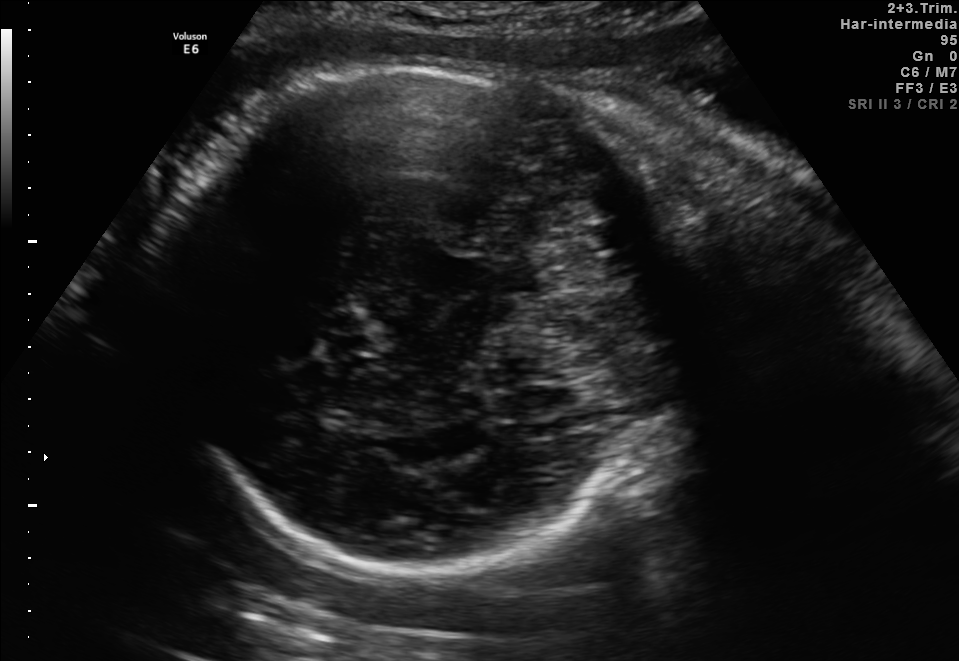
Fetal brain, trans-cerebellum plane. Locate the fetal head and, if visible, the cavum septum pellucidum (CSP) and lateral ventricle (LV). Give bounding boxes as [x1,y1,x2,y2].

Head: [165,62,672,571]